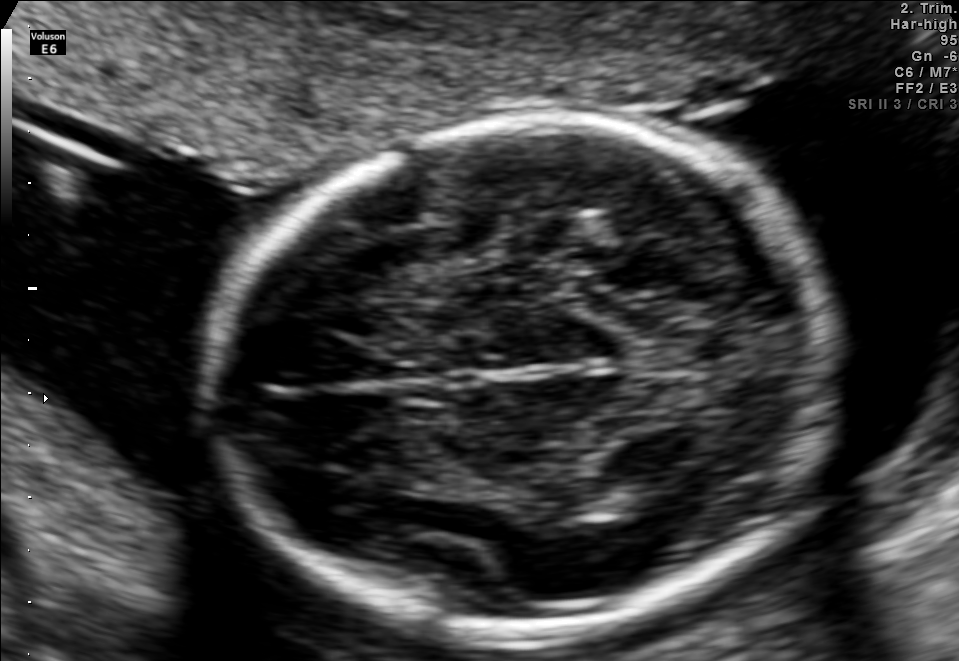
Identify the standard plane in this ultrasound image: fetal abdomen, fetal brain, fetal femur, fetal thorax, maternal cervix, or other. If it's fetal brain and one of the three standard brain planes (trans-thalamic, trans-cerebellum, trans-ventricular), name which.

Fetal brain (trans-thalamic plane)